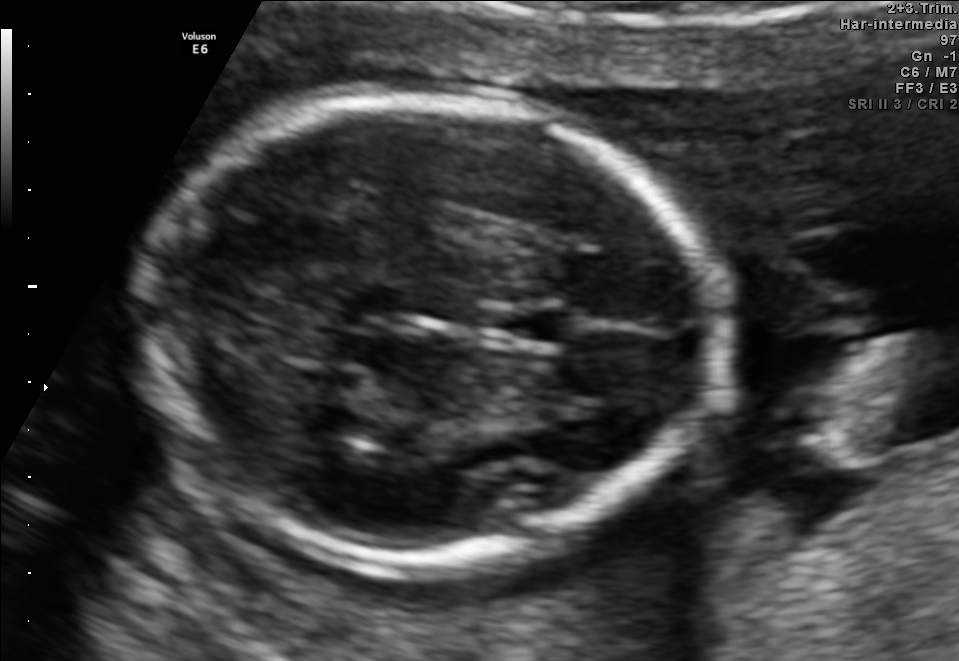
Fetal brain, trans-thalamic plane. Locate the cavum septum pellucidum.

CSP: [496,308,573,344]